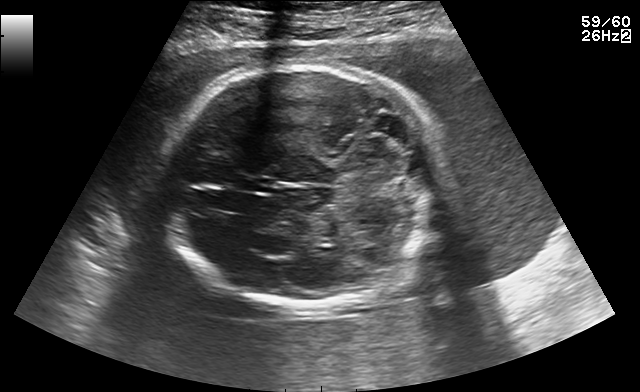
In this fetal brain, trans-cerebellum plane, give the bounding box of the cavum septum pellucidum.

[237,174,273,195]